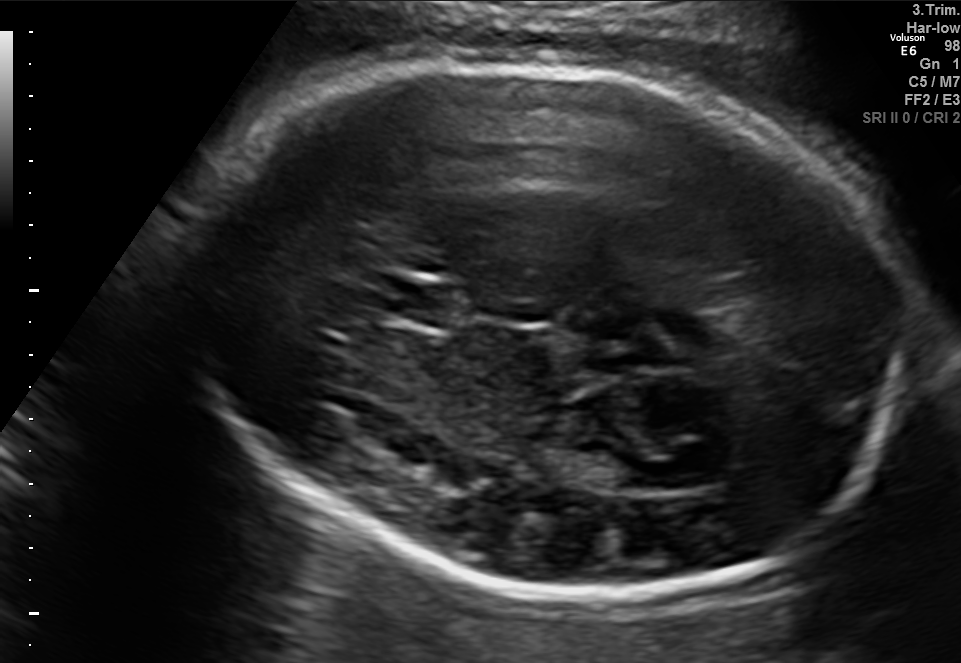
Fetal brain, trans-thalamic plane. Where is the lateral ventricle?

Lateral ventricle bounding box: [562,449,652,491]